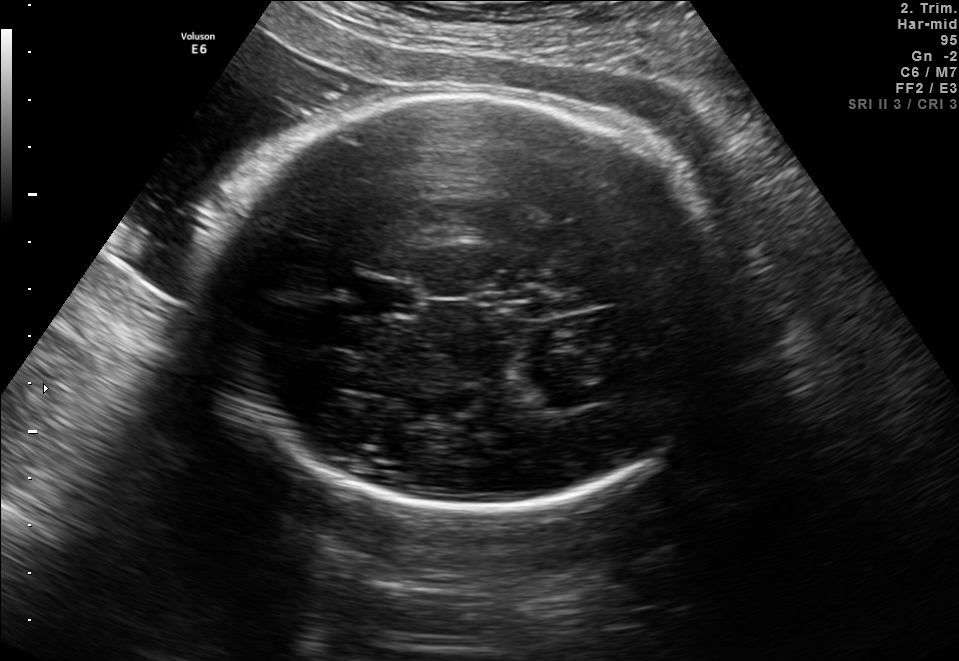
In this fetal brain, trans-thalamic plane, give bounding boxes for the head outline, cavum septum pellucidum (CSP), and lateral ventricle (LV), where visible.

Head: [214,96,741,509]
CSP: [355,277,418,318]
Lateral ventricle: [528,380,608,415]